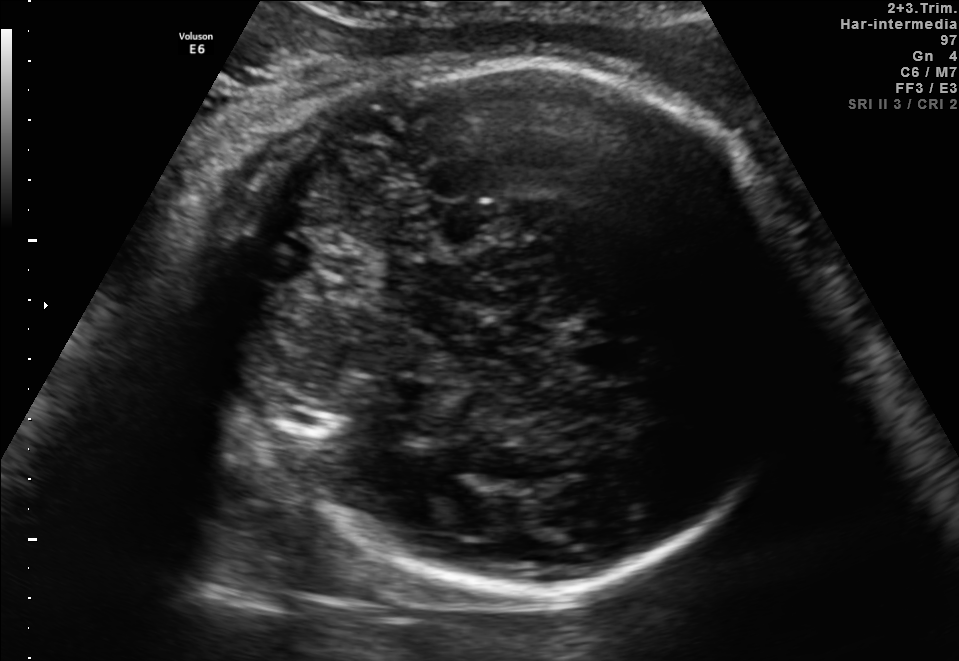
Fetal brain, trans-thalamic plane. Where is the fetal head?

Head bounding box: [255,54,798,605]